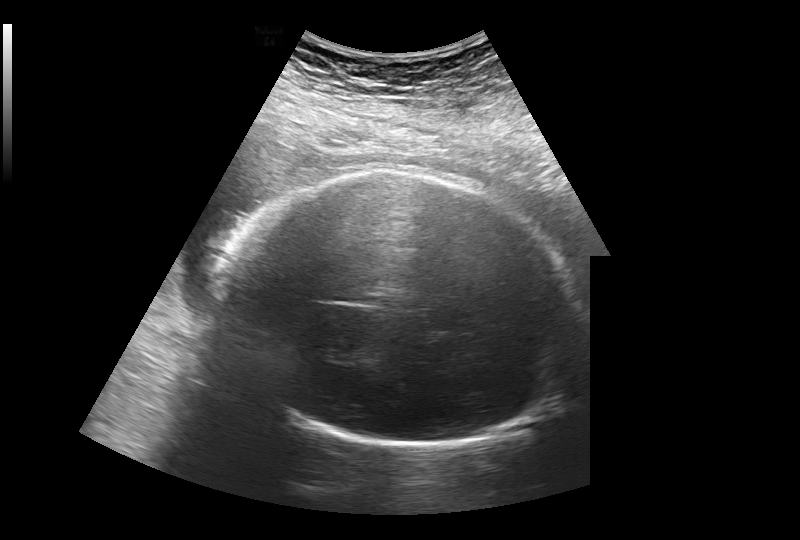
What is the fetal head circumference? Image width is 246.2 mm.

314.3 mm